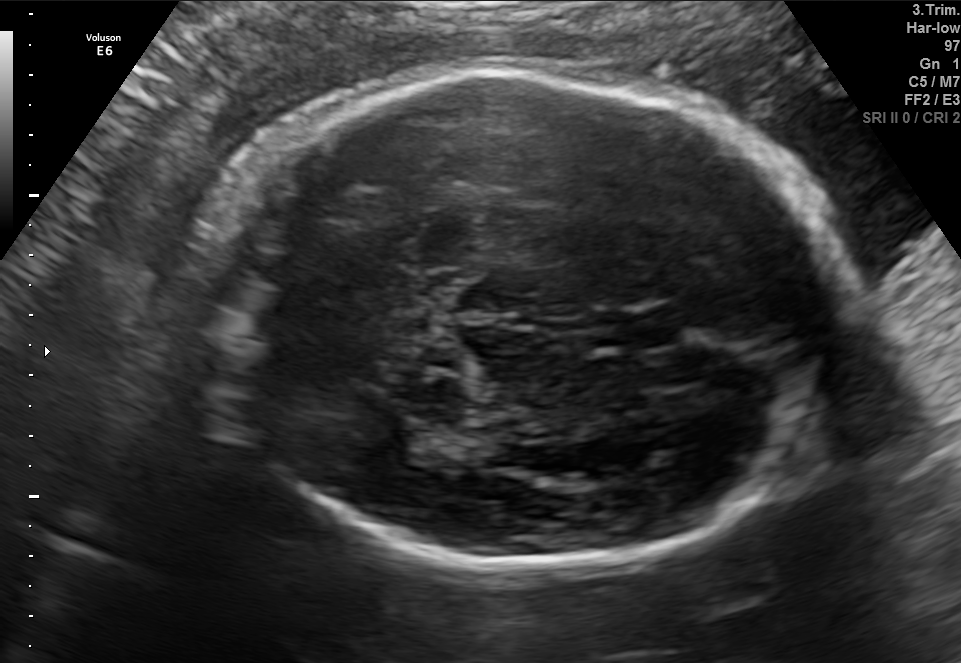
Fetal brain, trans-thalamic plane. Where is the cavum septum pellucidum?

CSP bounding box: [590,310,676,351]